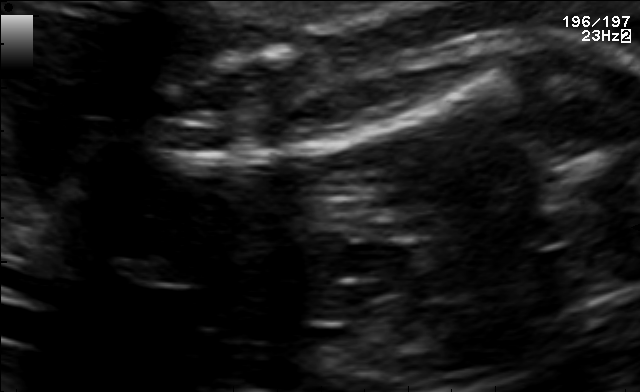
This is a 2D ultrasound frame. Does it show fetal abdomen, fetal brain, fetal femur, fetal thorax, maternal cervix, or other? If it's fetal brain and one of the three standard brain planes (trans-thalamic, trans-cerebellum, trans-ventricular), name which.

Fetal femur